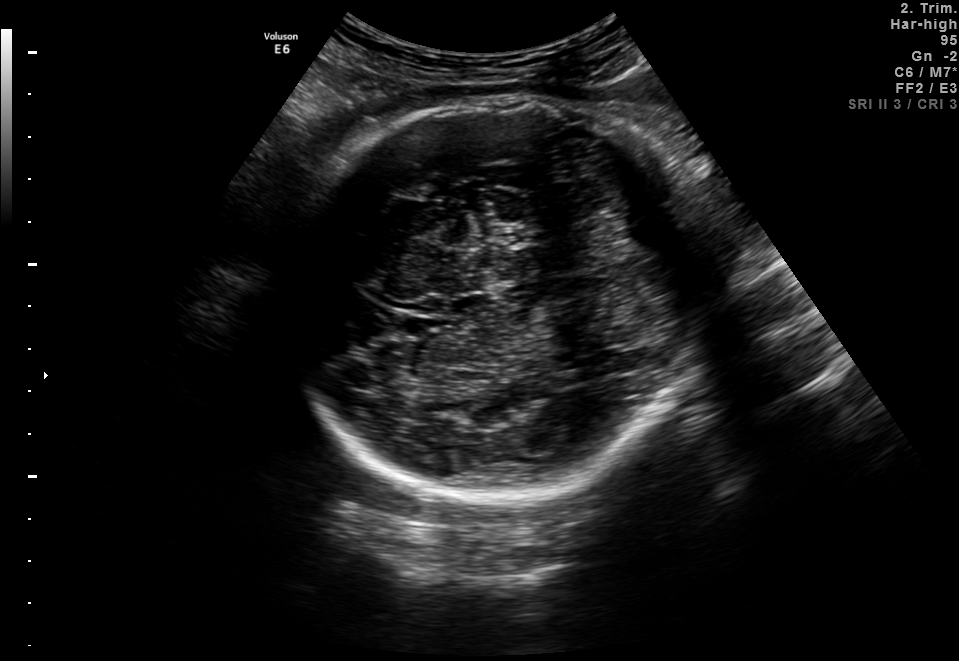
In this fetal brain, trans-thalamic plane, give the bounding box of the fetal head.

[281,99,706,496]